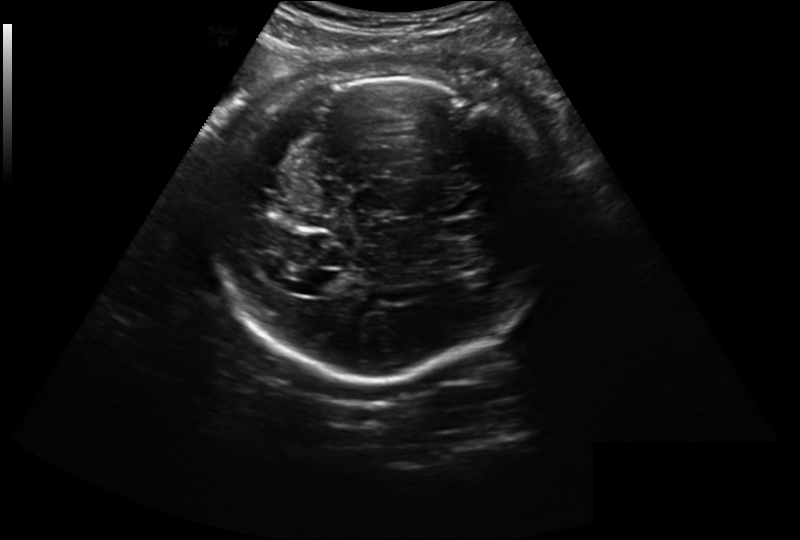
In this fetal head ultrasound, give the bounding box of the cavum septum pellucidum. Image width: 208.4 mm.

[441,219,477,237]